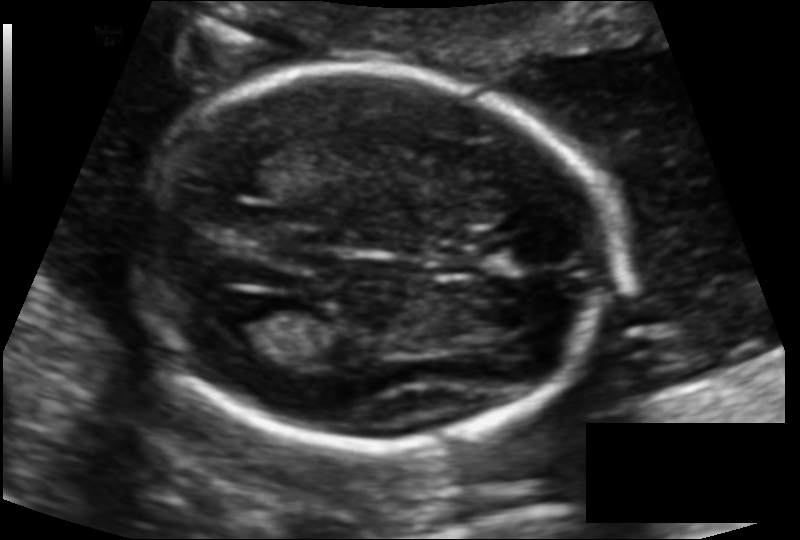
From this fetal ultrasound, estimate the head circumference (image width 93.4 mm).

Head circumference: 166.7 mm.